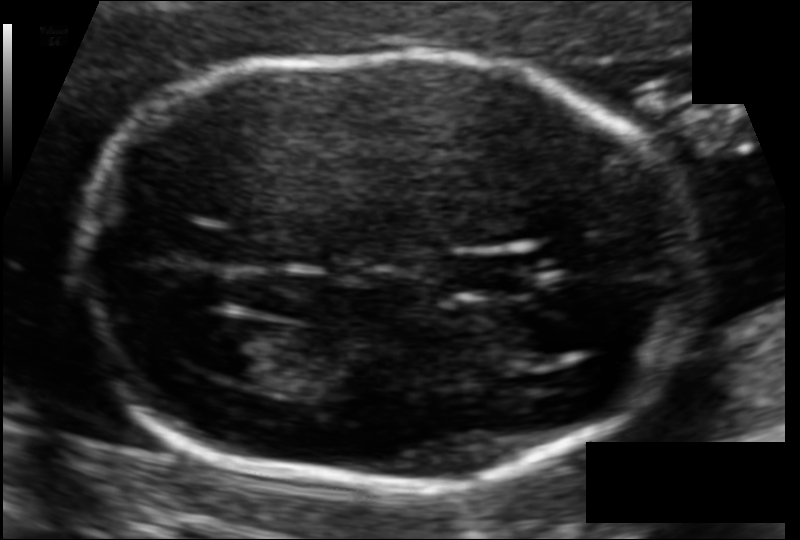
In this fetal head ultrasound, give the bounding box of the cavum septum pellucidum. Image width: 73.9 mm.

[447,254,529,292]